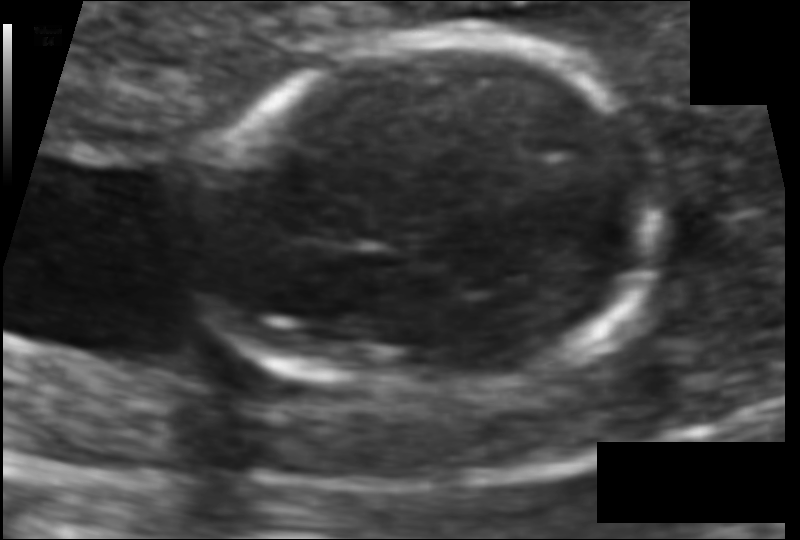
Fetal head ultrasound. Image width: 62.9 mm. Where is the fetal head?

Head bounding box: [190,33,657,404]